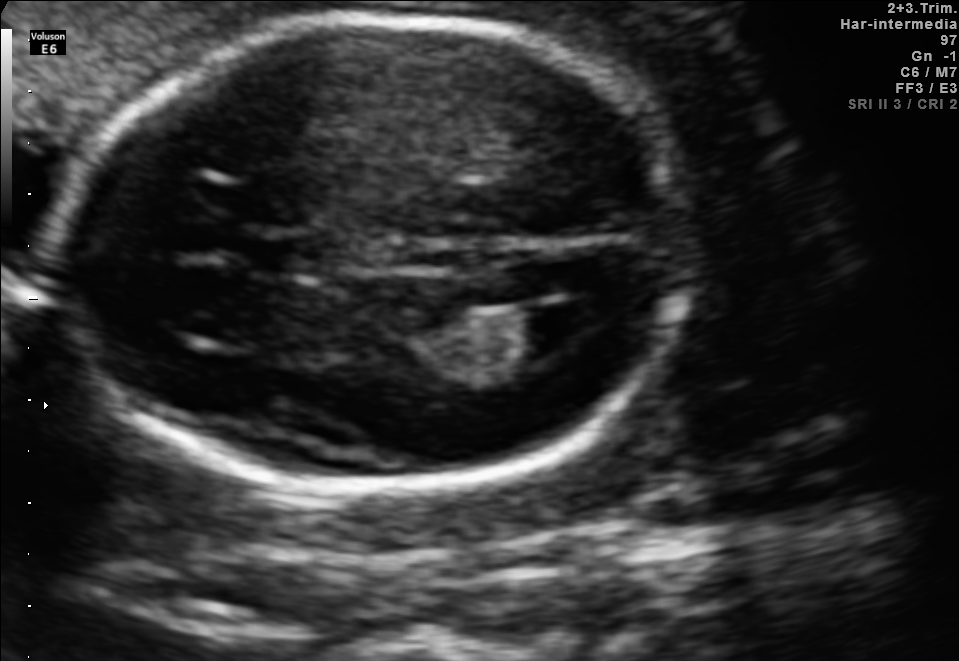
In this fetal brain, trans-ventricular plane, give bounding boxes for the head outline, cavum septum pellucidum (CSP), and lateral ventricle (LV), where visible.

Head: [54,9,703,502]
CSP: [248,239,323,272]
Lateral ventricle: [516,294,607,360]